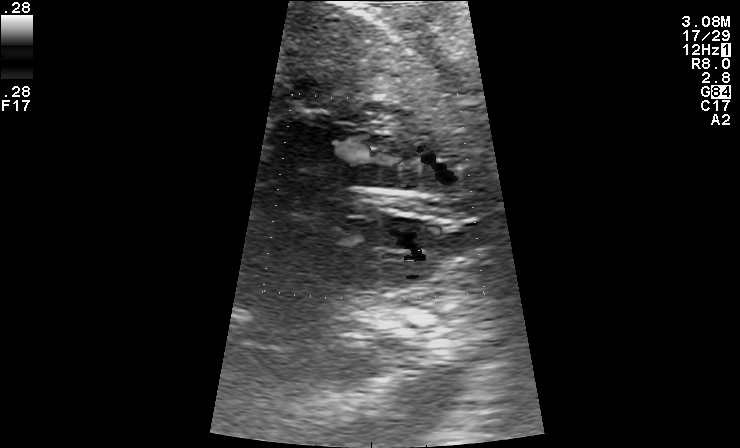
Classify this ultrasound image as one of these — fetal abdomen, fetal brain, fetal femur, fetal thorax, maternal cervix, or other. If it's fetal brain and one of the three standard brain planes (trans-thalamic, trans-cerebellum, trans-ventricular), name which.

Other